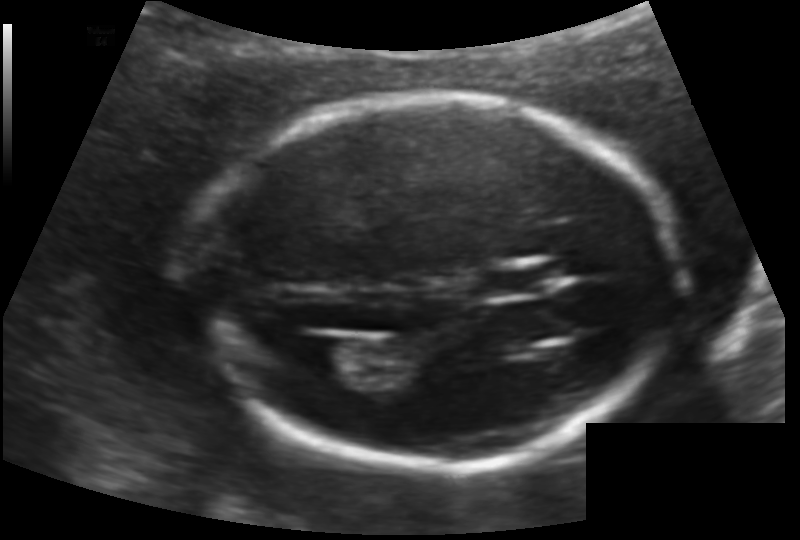
Fetal head ultrasound. Image width: 99.5 mm. Locate the fetal head.

Head: [193,96,666,469]